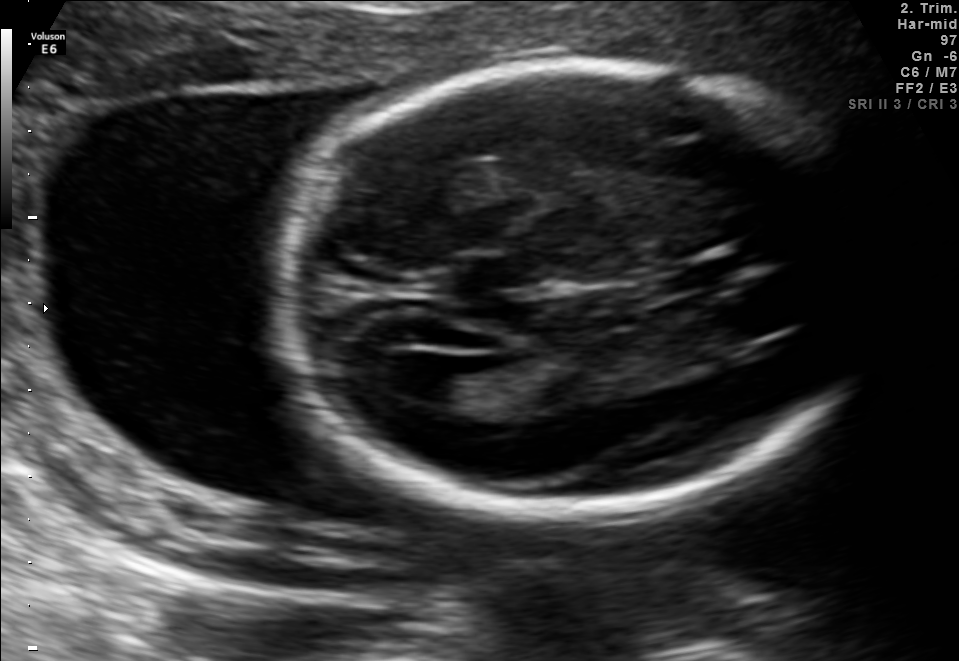
In this fetal brain, trans-ventricular plane, give the bounding box of the lateral ventricle.

[379,348,463,404]